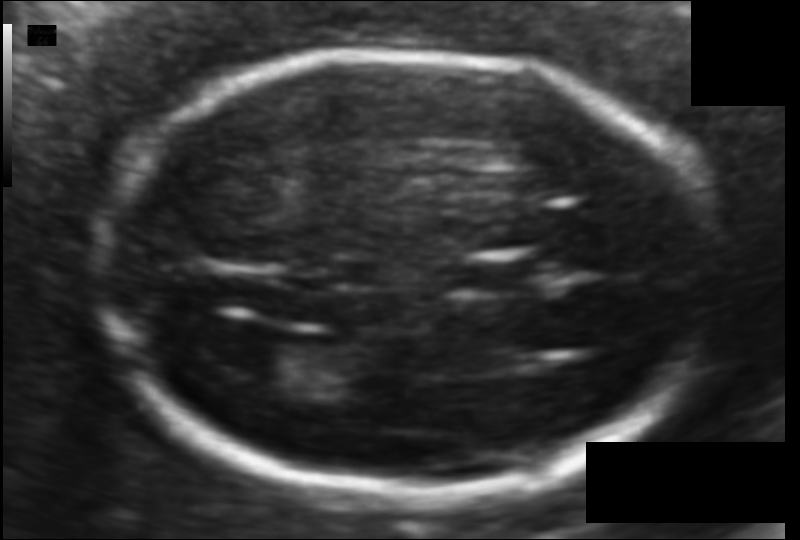
In this fetal head ultrasound, give the bounding box of the fetal head. Image width: 75.4 mm.

[103,52,713,499]